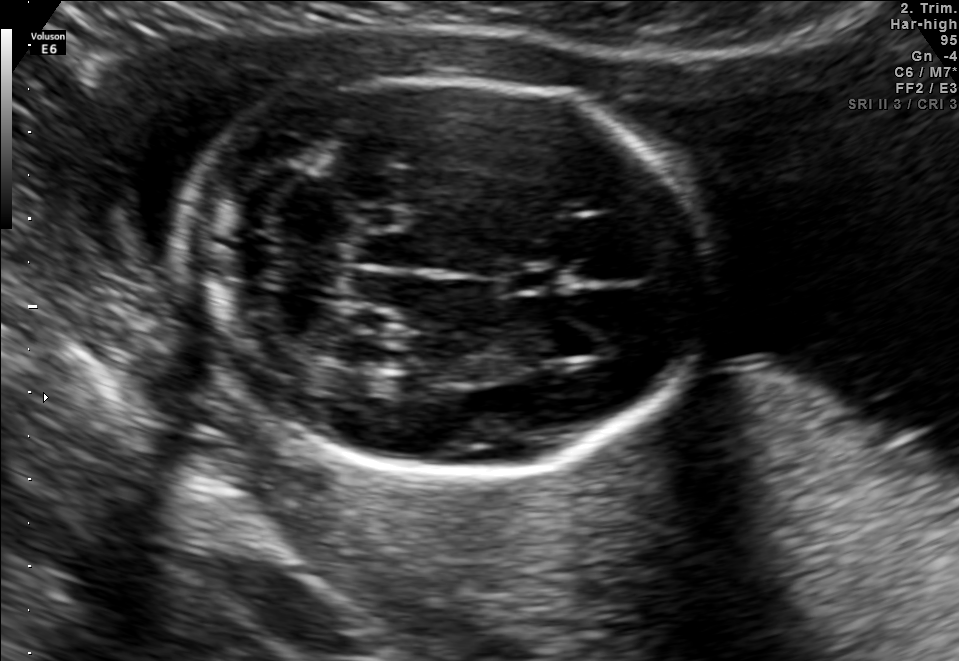
In this fetal brain, trans-cerebellum plane, give the bounding box of the cavum septum pellucidum.

[497,265,557,295]